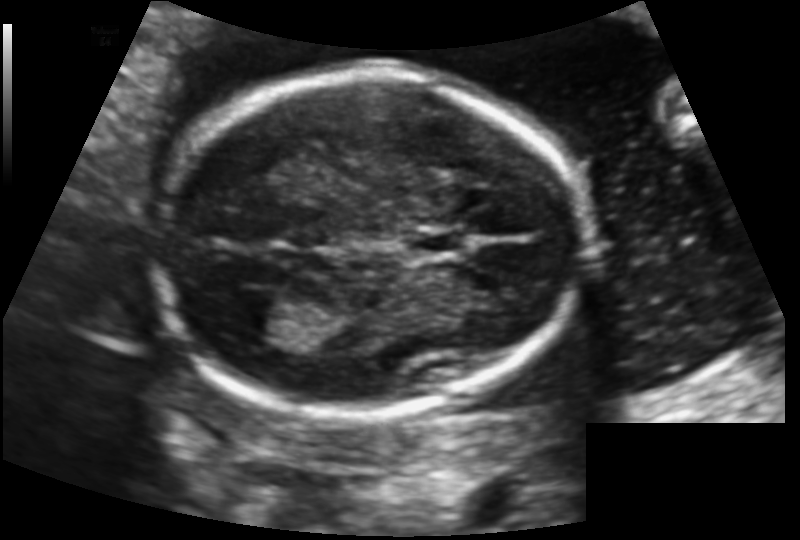
Measure the fetal head circumference shown in this ultrasound image. Image width: 103.6 mm.

Head circumference: 163.3 mm.